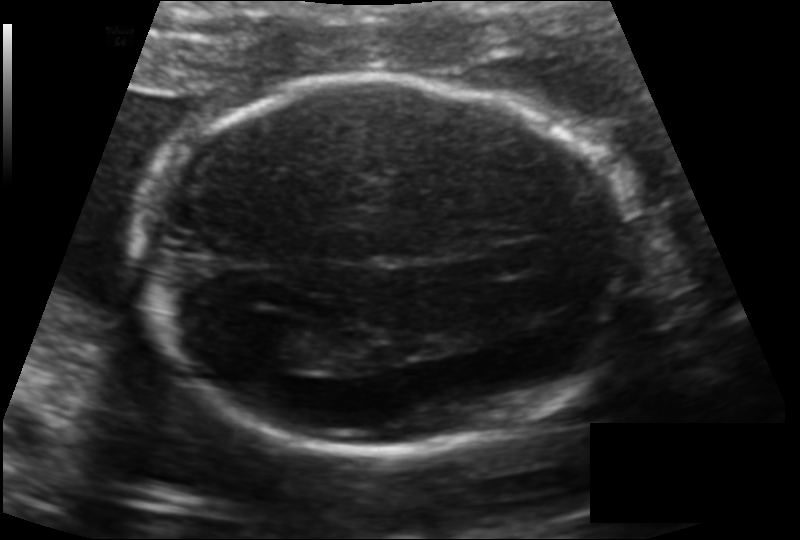
In this fetal head ultrasound, give bounding boxes for the head outline, cavum septum pellucidum (CSP), and lateral ventricle (LV), where visible. Image width: 107.0 mm.

Head: [149,77,637,450]
CSP: [479,237,550,280]
Lateral ventricle: [249,317,331,372]